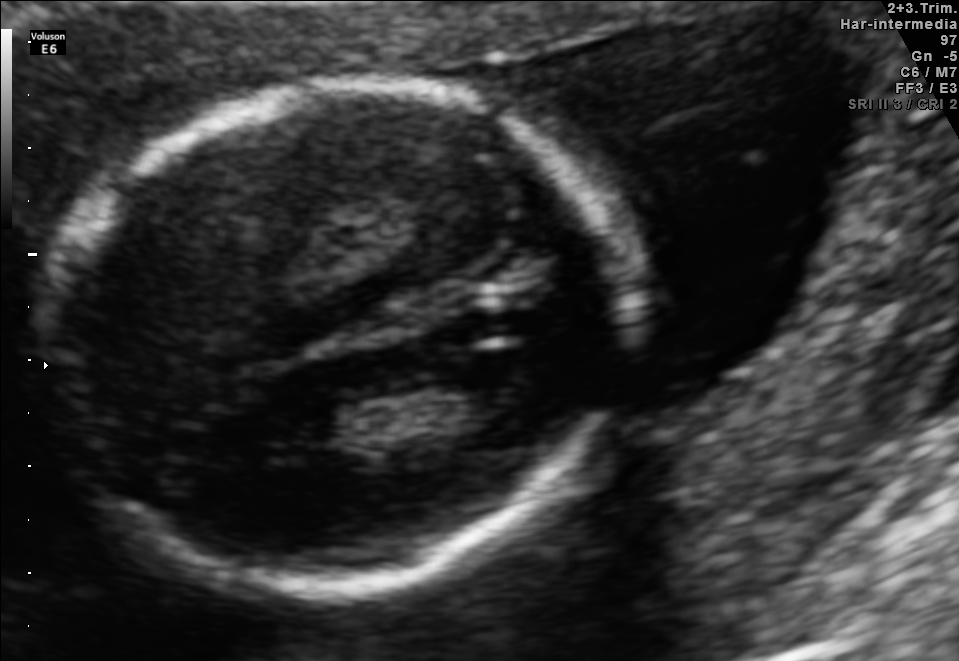
In this fetal brain, trans-thalamic plane, give the bounding box of the fetal head.

[43,77,624,594]